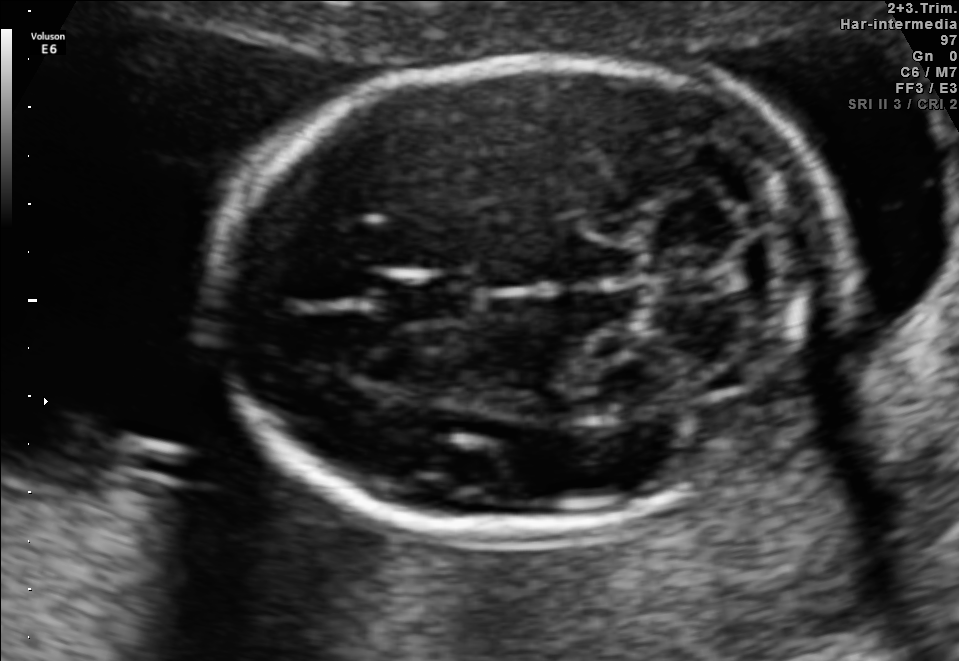
Fetal brain, trans-cerebellum plane. Where is the cavum septum pellucidum?

CSP bounding box: [377,269,483,327]